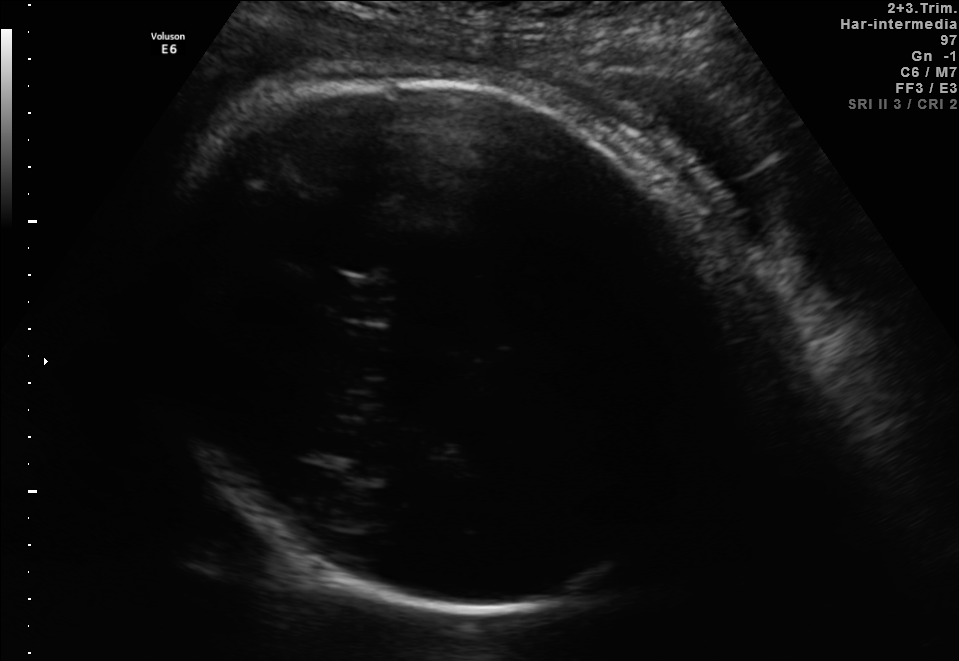
In this fetal brain, trans-thalamic plane, give bounding boxes for the head outline, cavum septum pellucidum (CSP), and lateral ventricle (LV), where visible.

Head: [144,79,735,612]